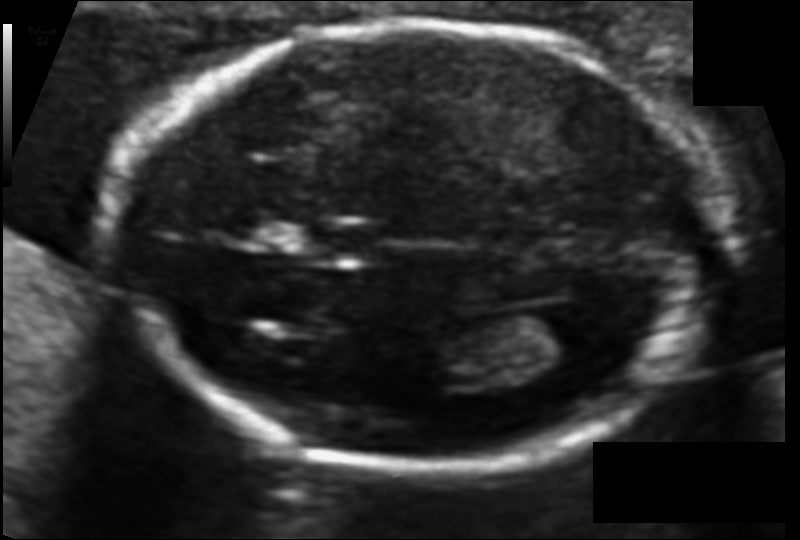
From this fetal ultrasound, estimate the head circumference (image width 75.0 mm).

Head circumference: 159.3 mm.